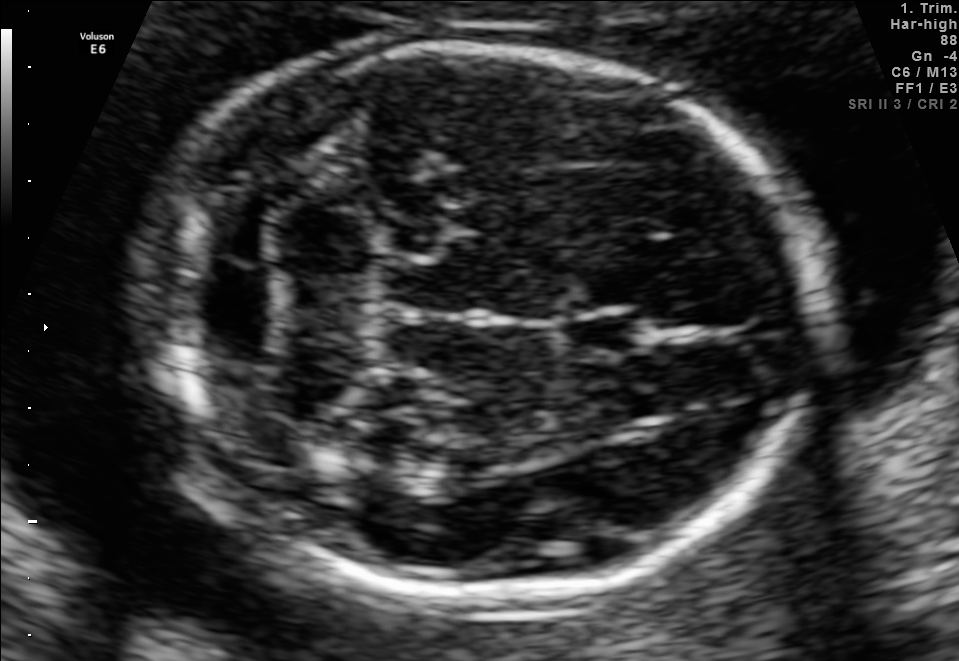
In this fetal brain, trans-cerebellum plane, give the bounding box of the cavum septum pellucidum.

[565,305,650,359]